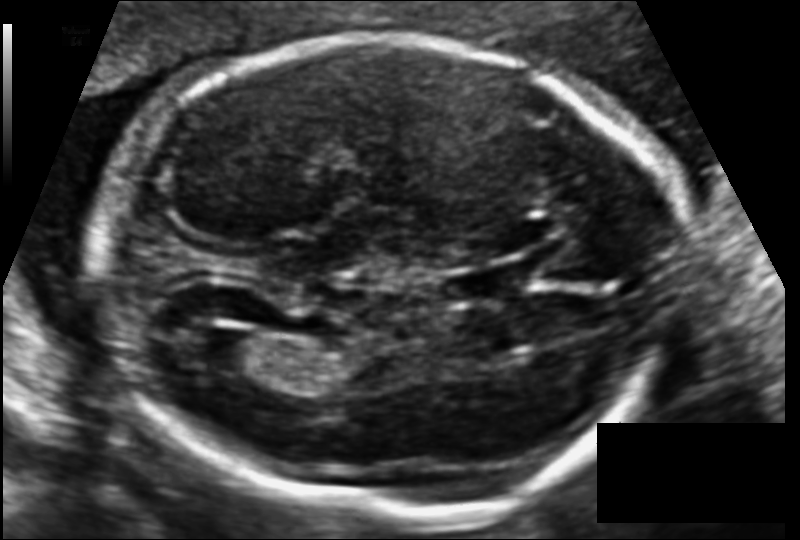
Fetal head ultrasound. Image width: 92.7 mm. Locate the cavum septum pellucidum.

CSP: [434,261,523,313]